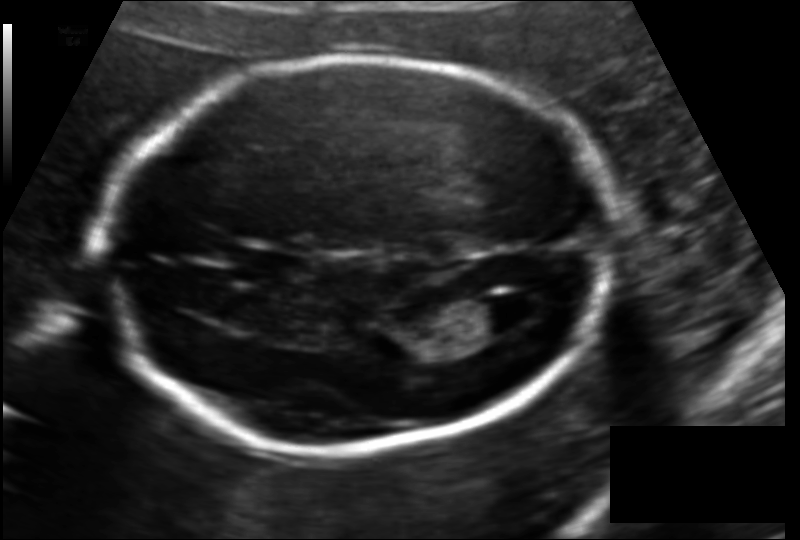
Fetal head ultrasound. Image width: 101.5 mm. Locate the cavum septum pellucidum.

CSP: [228,245,308,284]